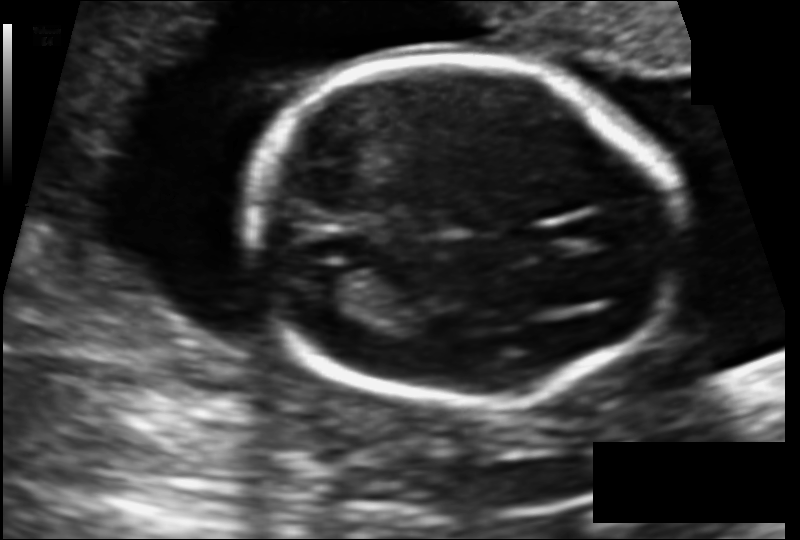
Fetal head ultrasound. Image width: 96.7 mm. Locate the fetal head.

Head: [244,59,674,403]